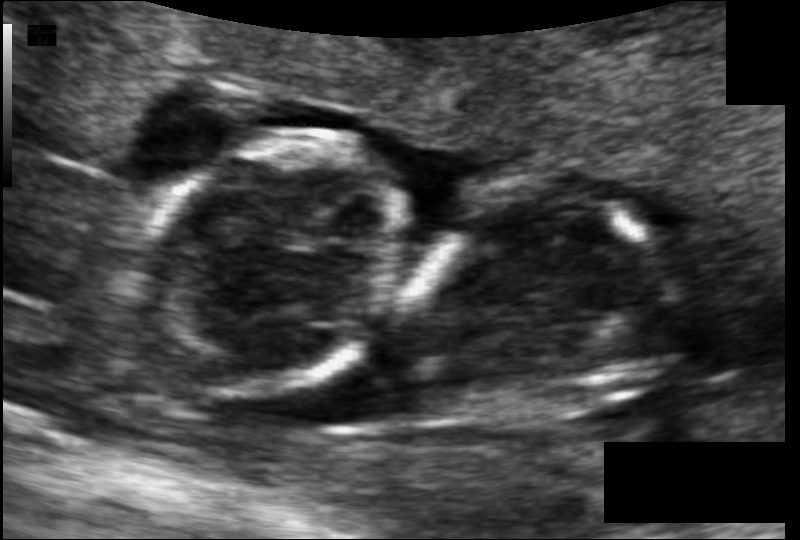
Estimate the fetal head circumference from this 2D ultrasound. Image width: 68.1 mm.

Head circumference: 76.3 mm.